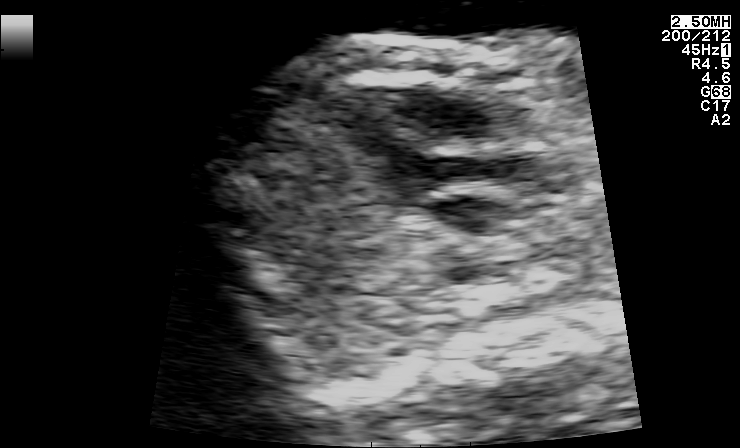
This is a 2D ultrasound frame. Does it show fetal abdomen, fetal brain, fetal femur, fetal thorax, maternal cervix, or other? If it's fetal brain and one of the three standard brain planes (trans-thalamic, trans-cerebellum, trans-ventricular), name which.

Other